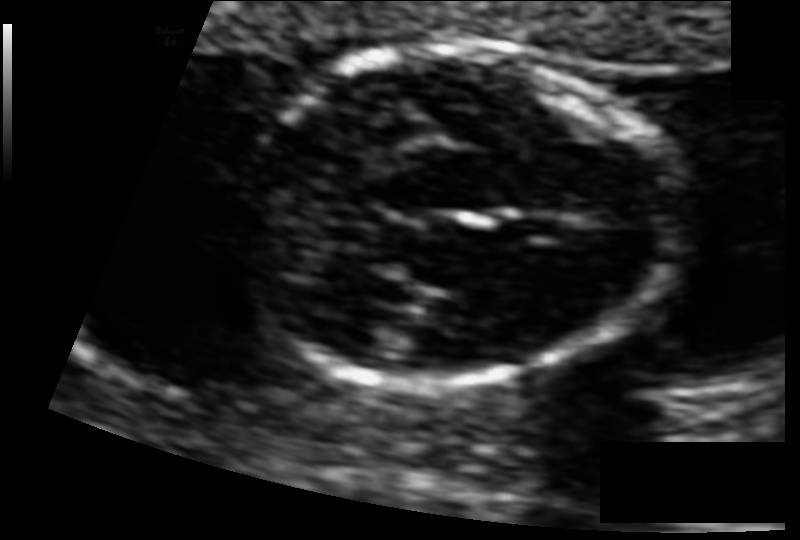
Fetal head ultrasound. Image width: 58.4 mm. Locate the fetal head and, if visible, the cavum septum pellucidum (CSP) and lateral ventricle (LV). Give bounding boxes as [x1,y1,x2,y2].

Head: [240,48,677,390]
CSP: [503,212,559,242]